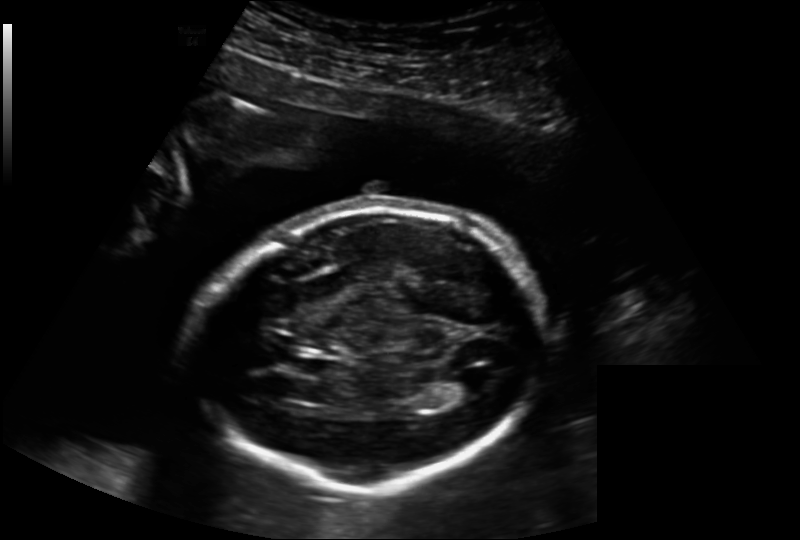
Measure the fetal head circumference shown in this ultrasound image. Image width: 161.7 mm.

Head circumference: 204.3 mm.